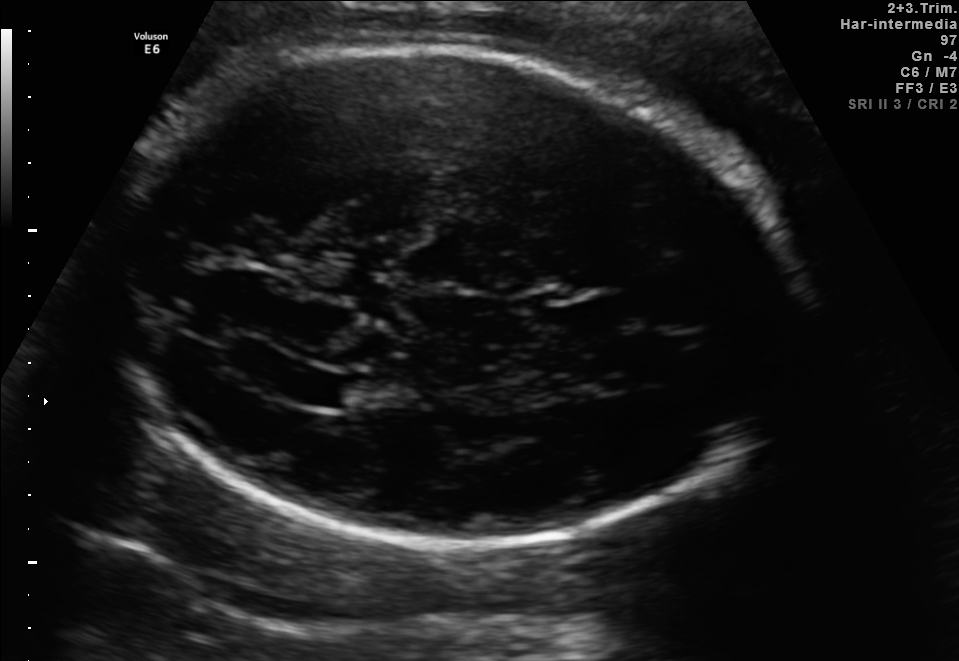
Identify the standard plane in this ultrasound image: fetal abdomen, fetal brain, fetal femur, fetal thorax, maternal cervix, or other. If it's fetal brain and one of the three standard brain planes (trans-thalamic, trans-cerebellum, trans-ventricular), name which.

Fetal brain (trans-ventricular plane)